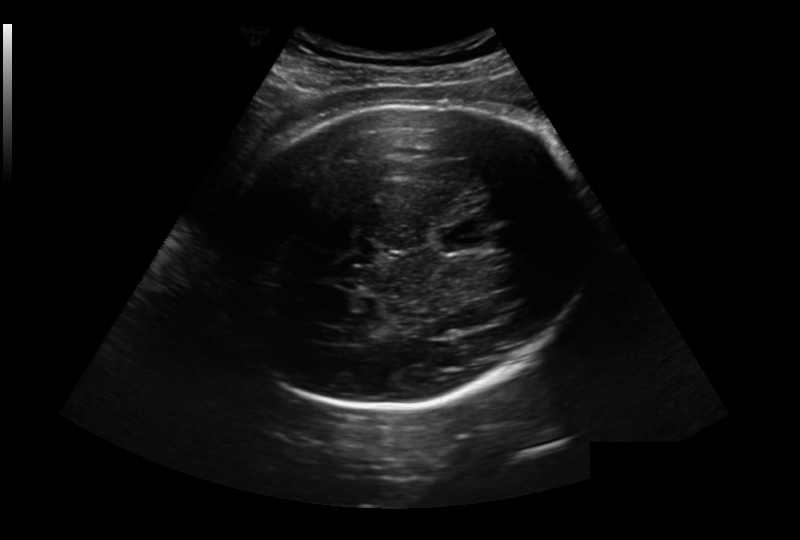
Fetal head ultrasound. Image width: 224.8 mm. Locate the lateral ventricle.

Lateral ventricle: [312,326,351,346]